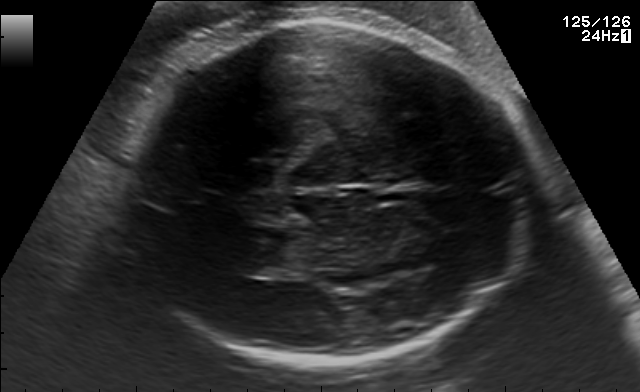
In this fetal brain, trans-thalamic plane, give the bounding box of the fetal head.

[116,21,532,358]